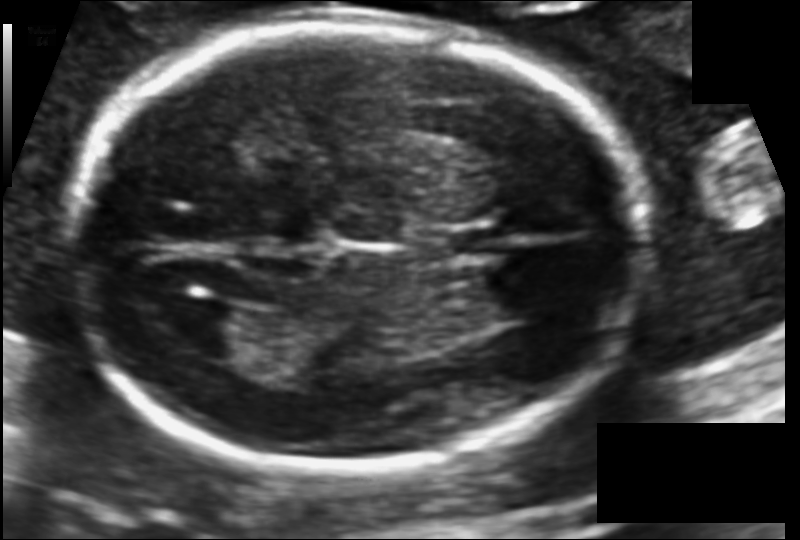
Estimate the fetal head circumference from this 2D ultrasound.

Head circumference: 184.4 mm (image width 90.1 mm).